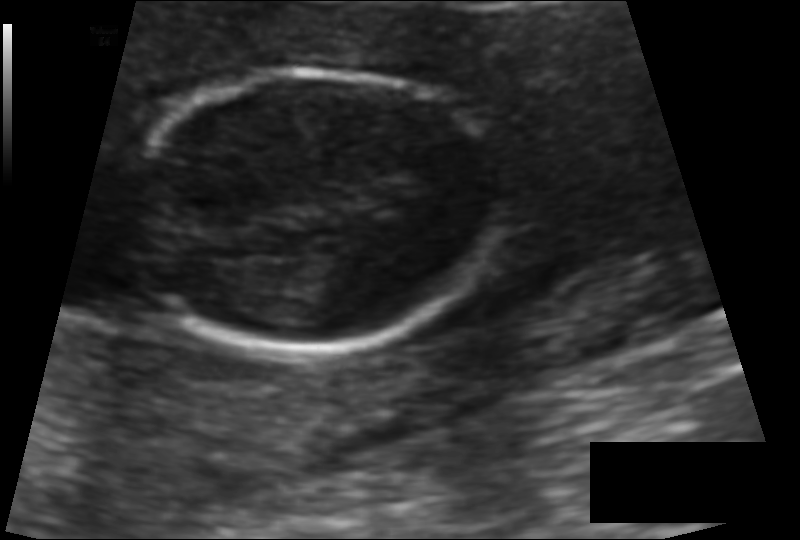
Fetal head ultrasound. Image width: 75.9 mm. Where is the fetal head?

Head bounding box: [132,72,496,355]